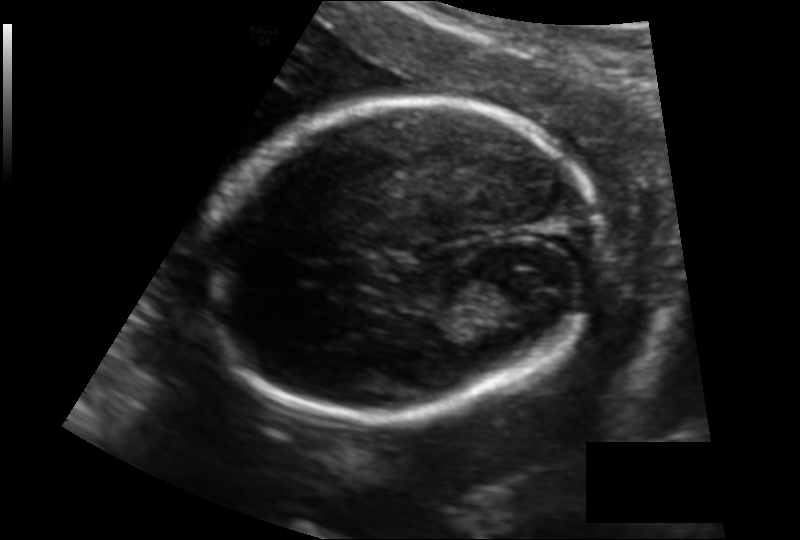
From this fetal ultrasound, estimate the head circumference (image width 112.2 mm).

Head circumference: 163.2 mm.